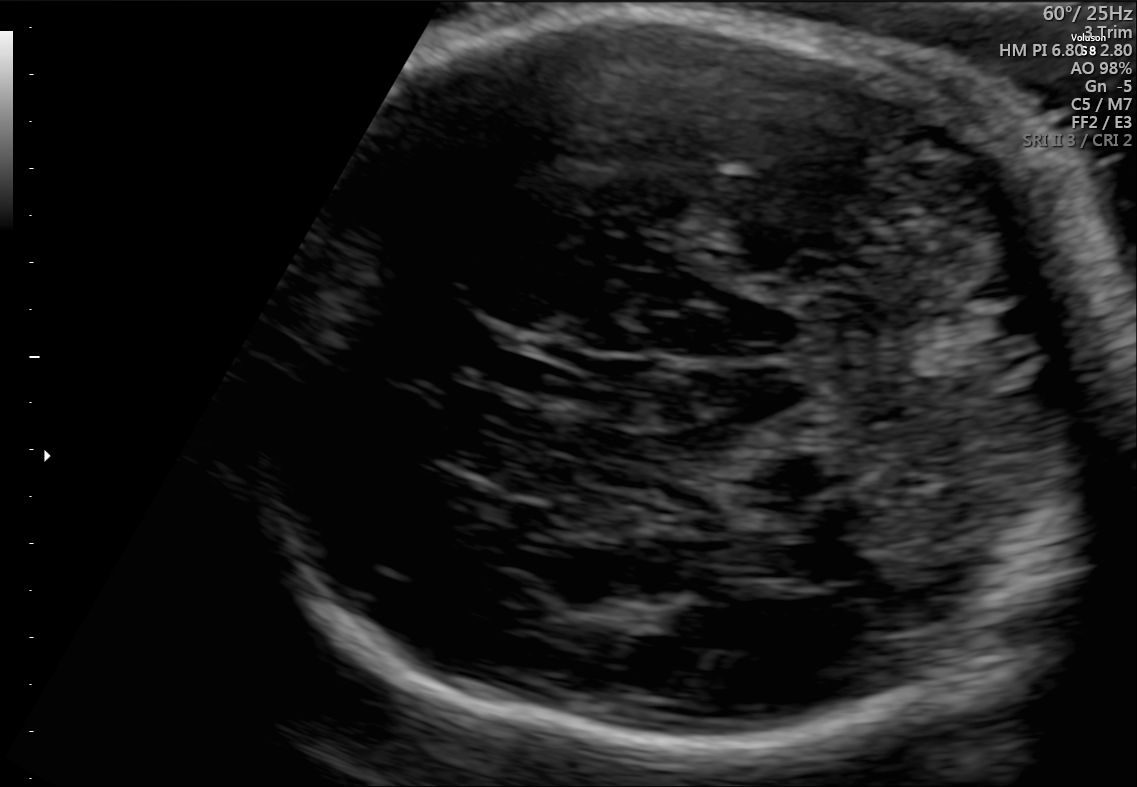
In this fetal brain, trans-cerebellum plane, give bounding boxes for the head outline, cavum septum pellucidum (CSP), and lateral ventricle (LV), where visible.

Head: [286,14,1105,758]